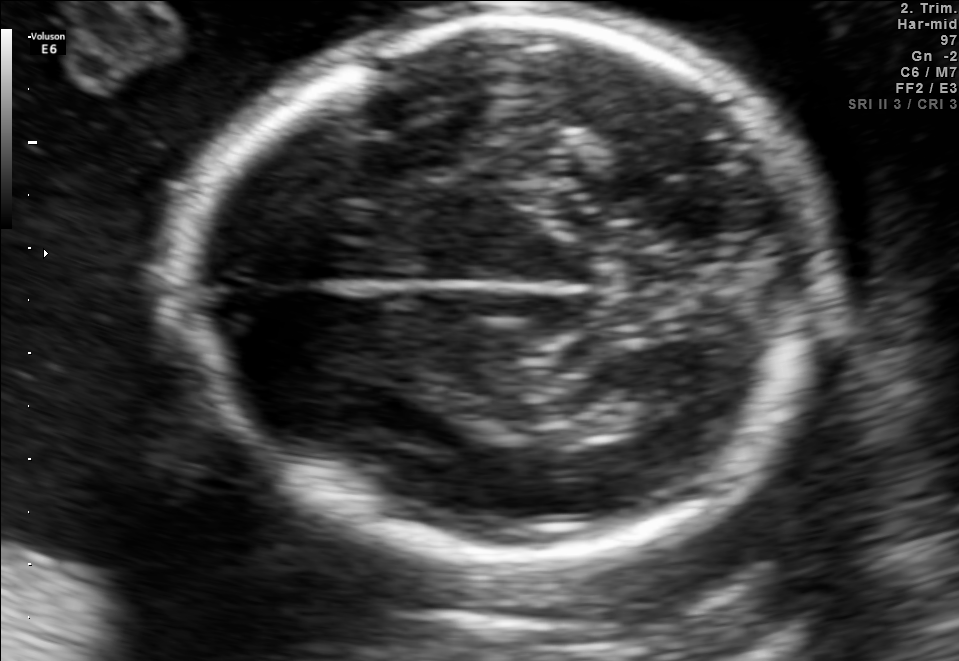
In this fetal brain, trans-thalamic plane, give bounding boxes for the head outline, cavum septum pellucidum (CSP), and lateral ventricle (LV), where visible.

Head: [177,17,836,568]